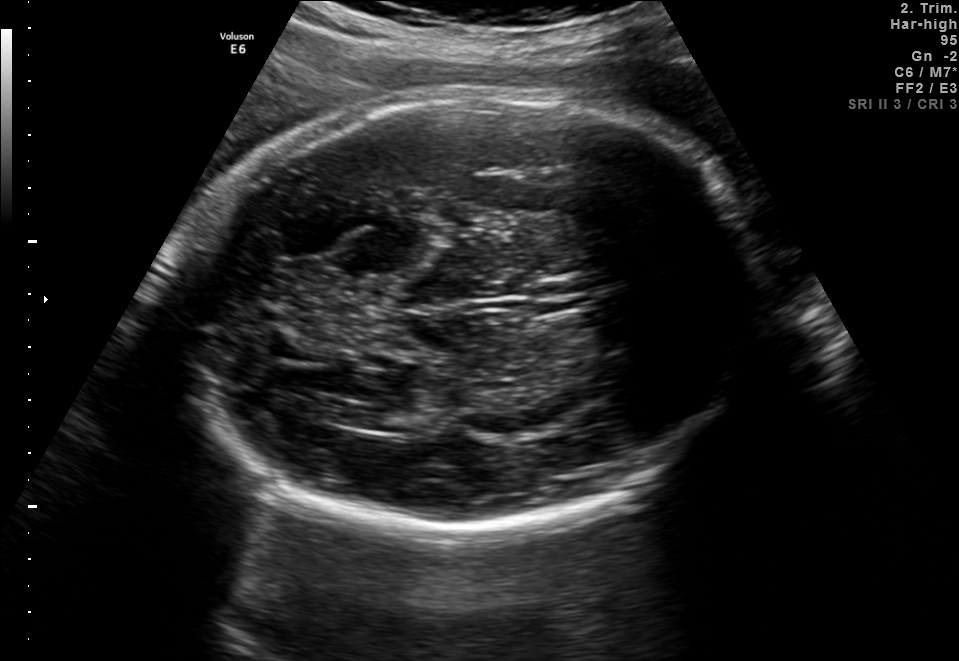
Which standard ultrasound plane is shown: fetal abdomen, fetal brain, fetal femur, fetal thorax, maternal cervix, or other? If it's fetal brain and one of the three standard brain planes (trans-thalamic, trans-cerebellum, trans-ventricular), name which.

Fetal brain (trans-ventricular plane)